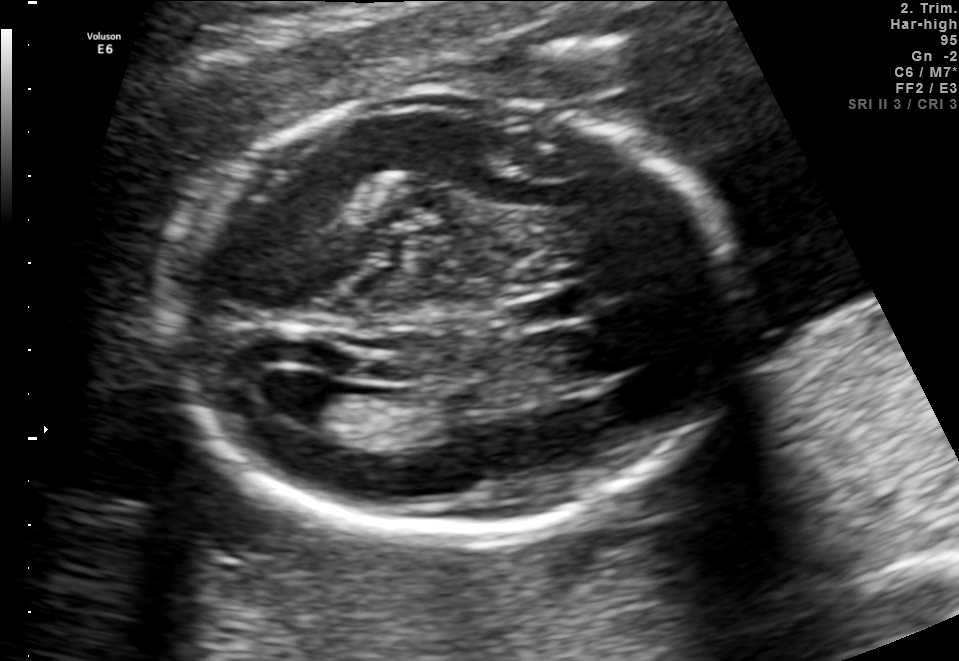
Fetal brain, trans-ventricular plane. Locate the fetal head and, if visible, the cavum septum pellucidum (CSP) and lateral ventricle (LV). Give bounding boxes as [x1,y1,x2,y2].

Head: [156,85,757,546]
CSP: [500,283,603,340]
Lateral ventricle: [244,359,346,435]